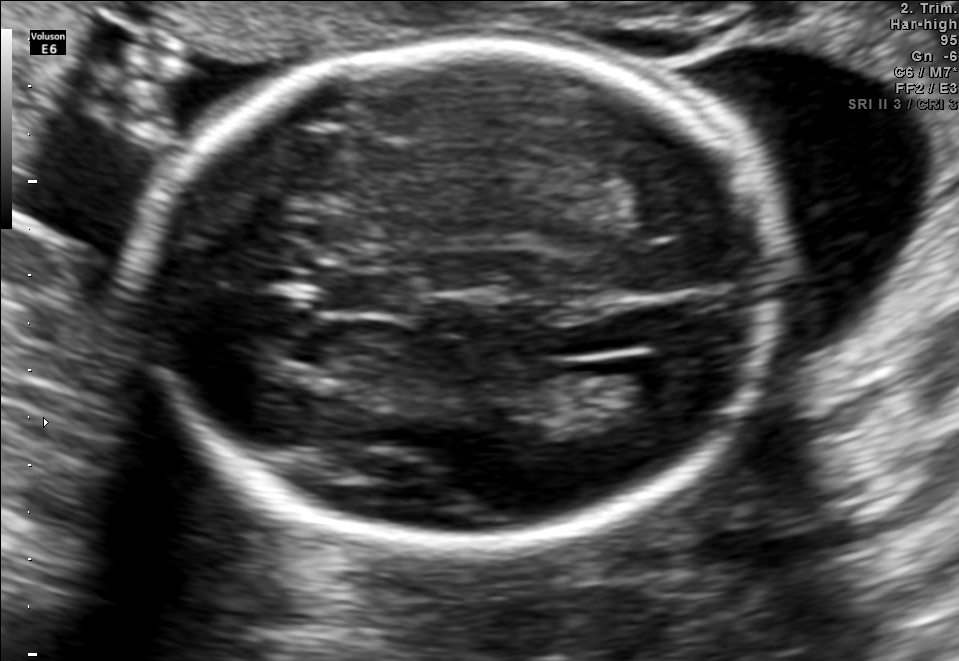
In this fetal brain, trans-ventricular plane, give the bounding box of the fetal head.

[127,35,798,562]